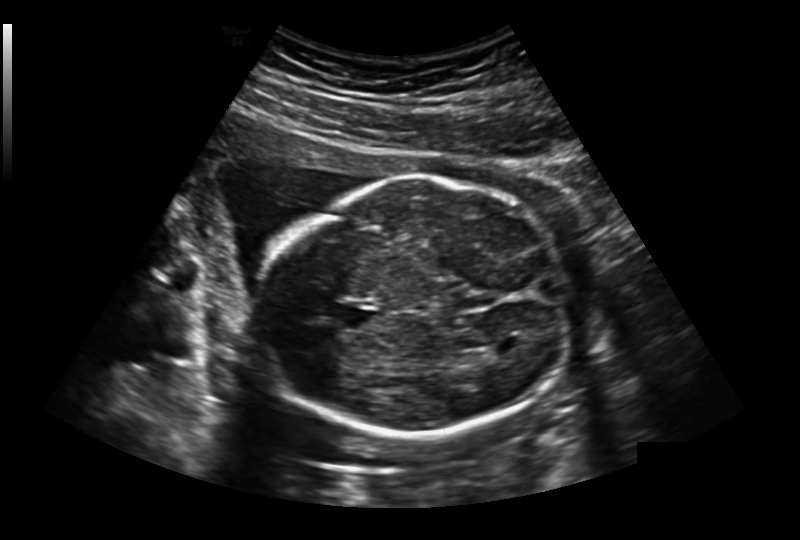
Fetal head ultrasound. Image width: 188.6 mm. Locate the fetal head.

Head: [256,176,571,440]